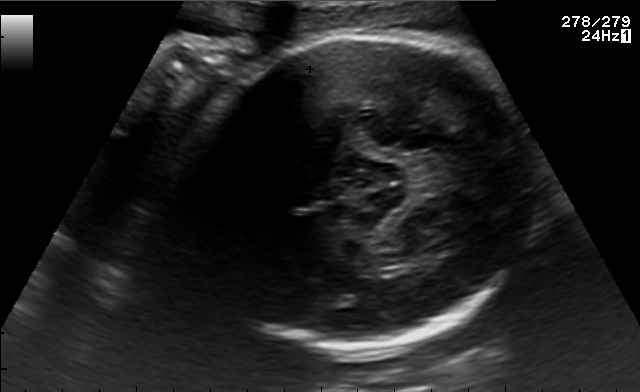
In this fetal brain, trans-thalamic plane, give bounding boxes for the head outline, cavum septum pellucidum (CSP), and lateral ventricle (LV), where visible.

Head: [182,35,541,351]